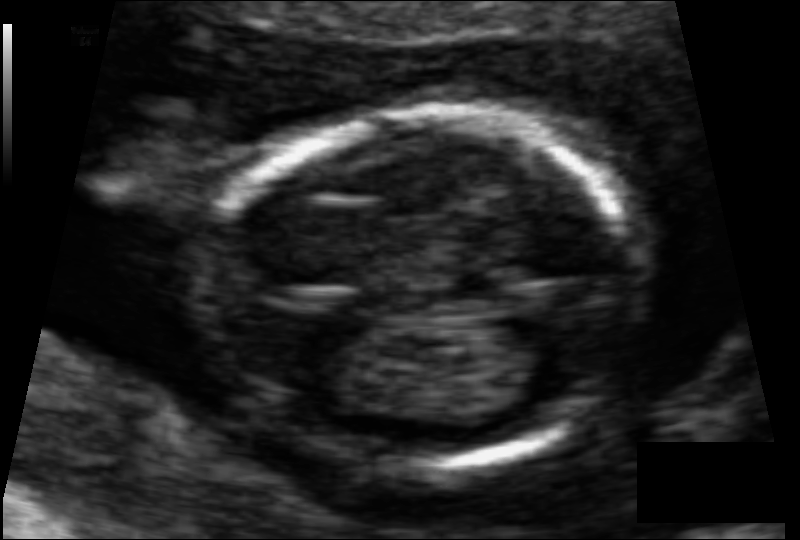
Fetal head ultrasound. Image width: 52.3 mm. Give [x1,y1,x2,y2] bounding boxes for each visible structure among: fetal head, CSP, LV.

Head: [206,109,642,475]